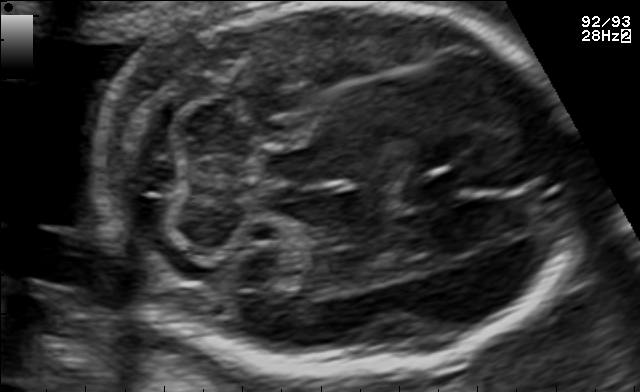
Fetal brain, trans-cerebellum plane. Locate the fetal head.

Head: [102,2,570,381]